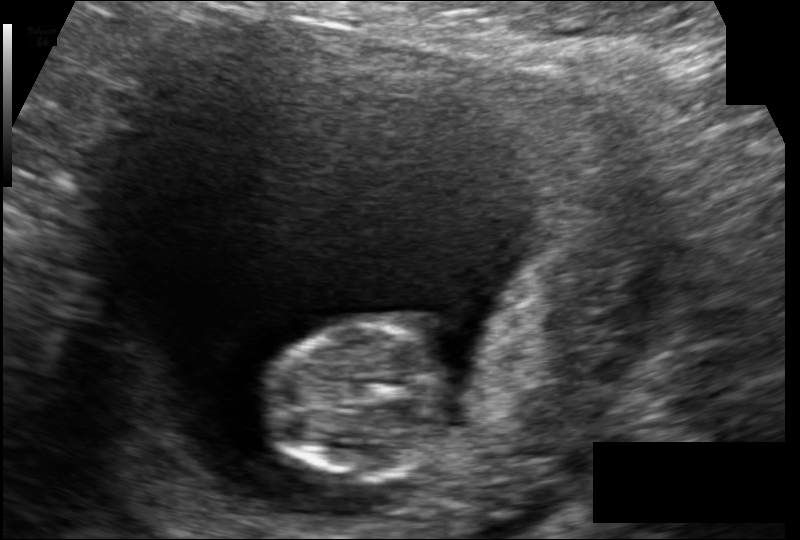
Estimate the fetal head circumference from this 2D ultrasound.

Head circumference: 65.7 mm (image width 93.6 mm).